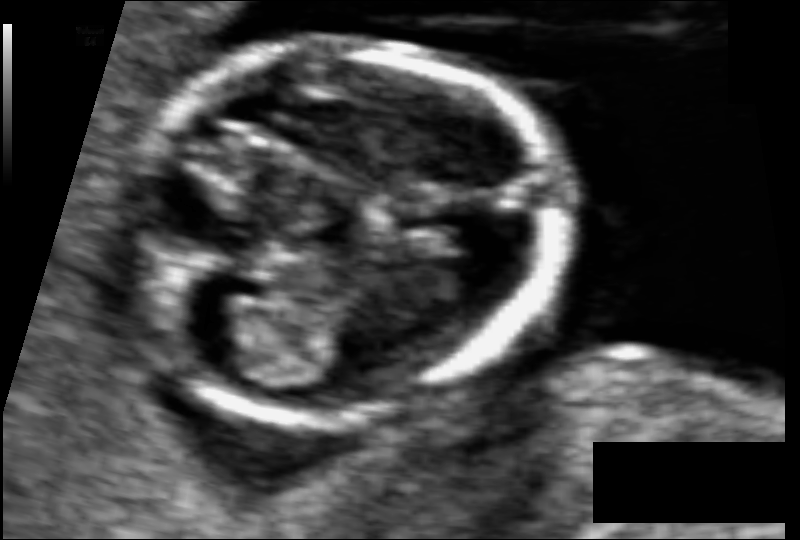
From this fetal ultrasound, estimate the head circumference (image width 47.6 mm).

Head circumference: 79.5 mm.